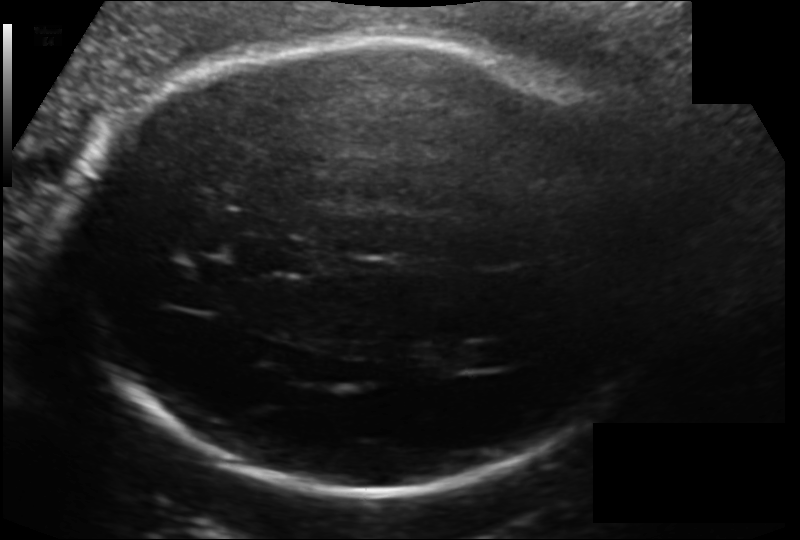
Fetal head ultrasound. Image width: 123.2 mm. Locate the fetal head and, if visible, the cavum septum pellucidum (CSP) and lateral ventricle (LV). Give bounding boxes as [x1,y1,x2,y2].

Head: [72,38,657,493]
CSP: [255,233,320,279]
Lateral ventricle: [459,342,514,370]